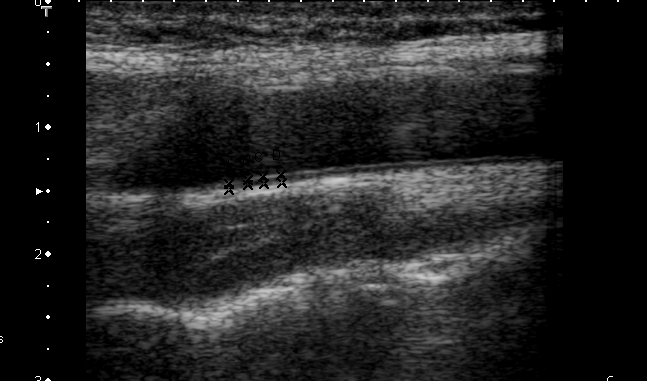
Classify this ultrasound image as one of these — fetal abdomen, fetal brain, fetal femur, fetal thorax, maternal cervix, or other. If it's fetal brain and one of the three standard brain planes (trans-thalamic, trans-cerebellum, trans-ventricular), name which.

Other